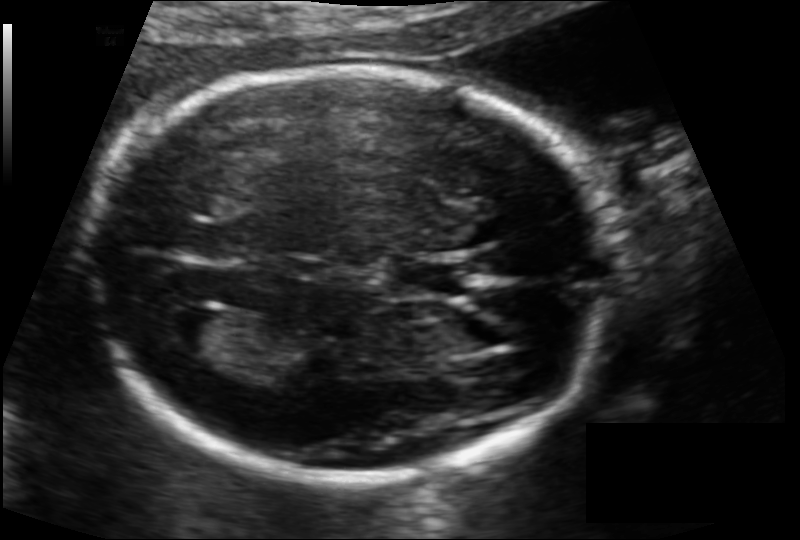
Estimate the fetal head circumference from this 2D ultrasound. Image width: 91.1 mm.

Head circumference: 172.2 mm.